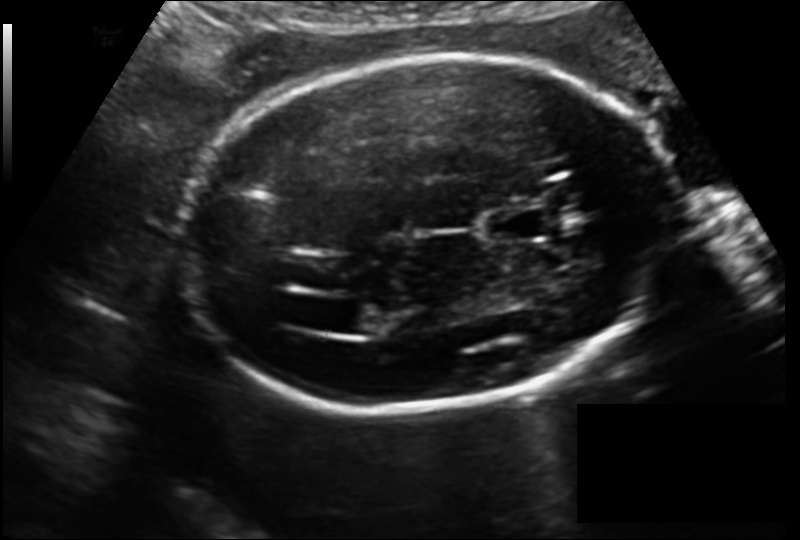
Fetal head ultrasound. Image width: 120.3 mm. Locate the lateral ventricle.

Lateral ventricle: [329,299,391,335]